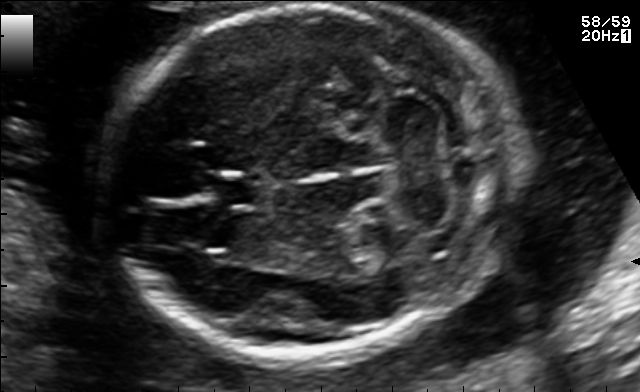
Fetal brain, trans-cerebellum plane. Where is the cavum septum pellucidum?

CSP bounding box: [207,173,263,207]